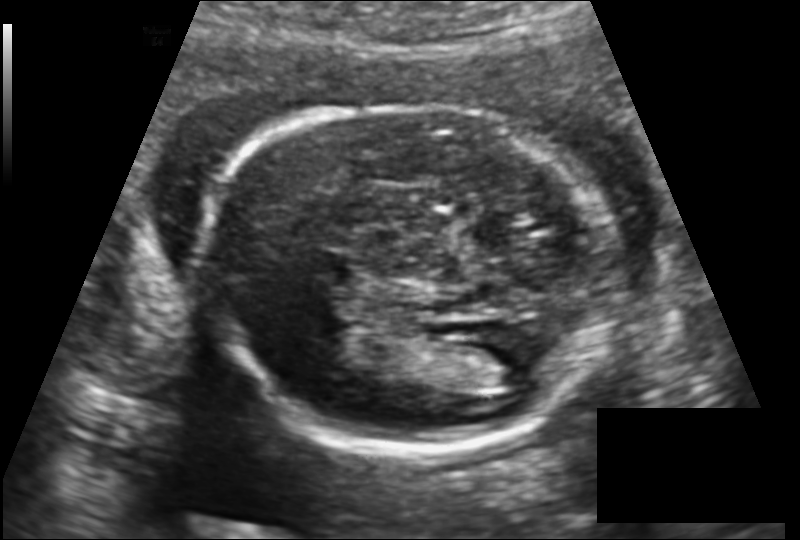
What is the fetal head circumference? Image width is 111.5 mm.

171.1 mm